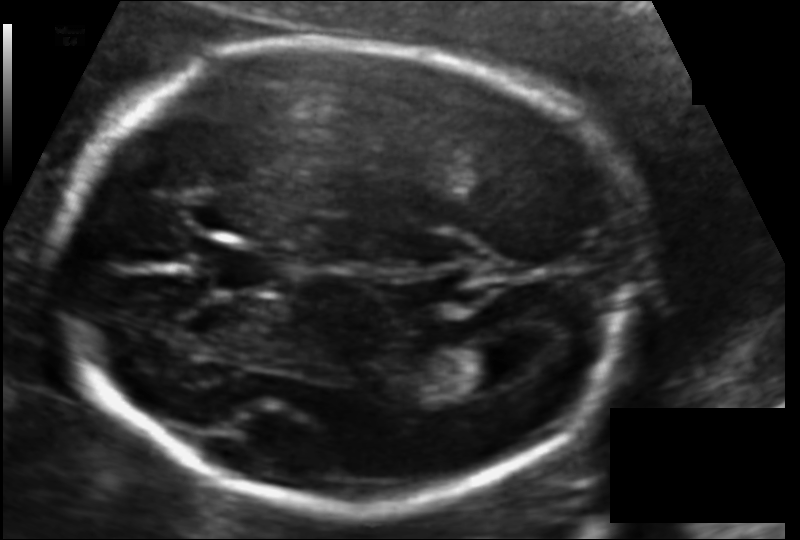
From this fetal ultrasound, estimate the head circumference (image width 92.7 mm).

Head circumference: 197.9 mm.